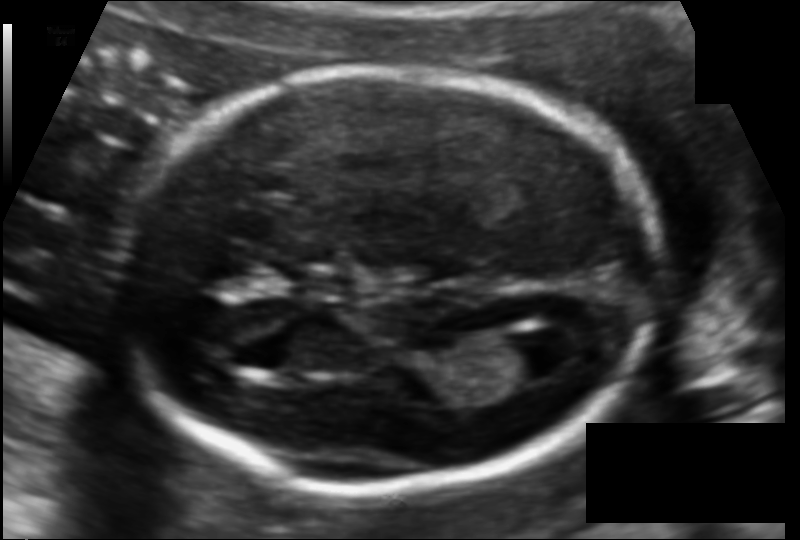
What is the fetal head circumference? Image width is 85.9 mm.

165.3 mm